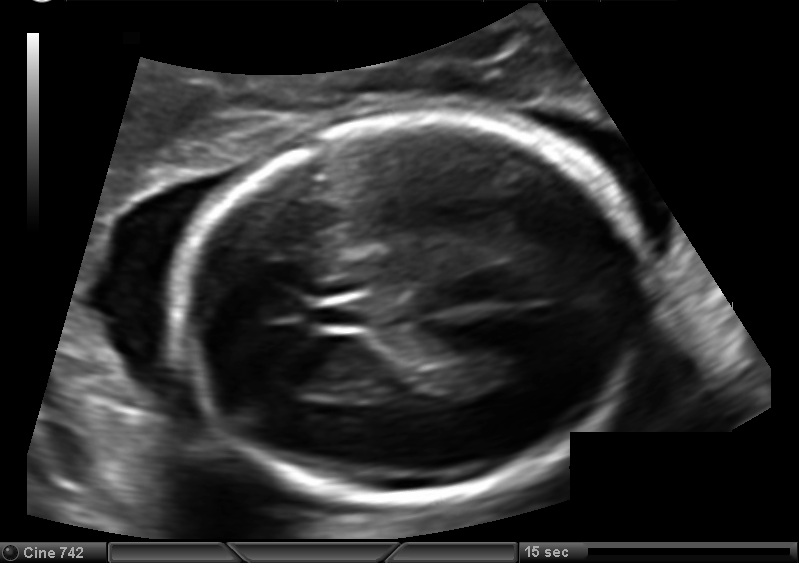
Fetal head ultrasound. Image width: 101.4 mm. Where is the lateral ventricle?

Lateral ventricle bounding box: [465,339,536,392]